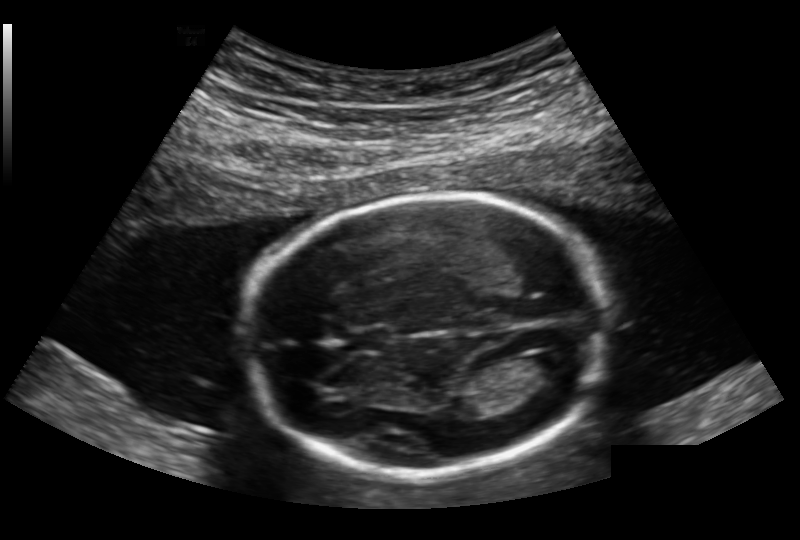
Fetal head ultrasound. Image width: 134.4 mm. Where is the cavum septum pellucidum?

CSP bounding box: [349,326,394,354]